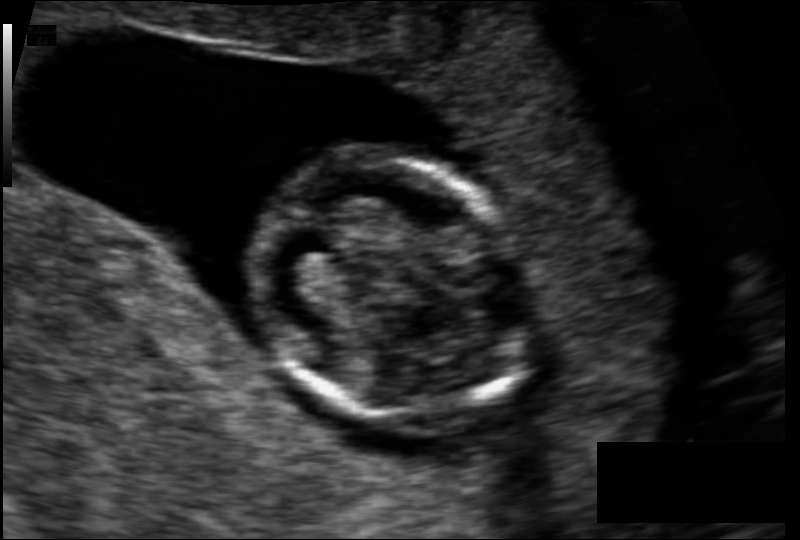
From this fetal ultrasound, estimate the head circumference (image width 75.6 mm).

Head circumference: 84.6 mm.